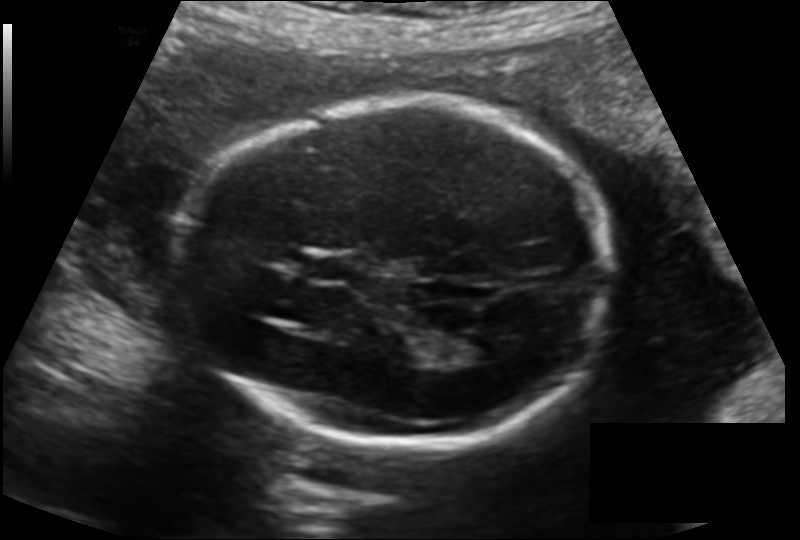
Fetal head ultrasound. Image width: 115.3 mm. Locate the cavum septum pellucidum.

CSP: [309,256,362,282]